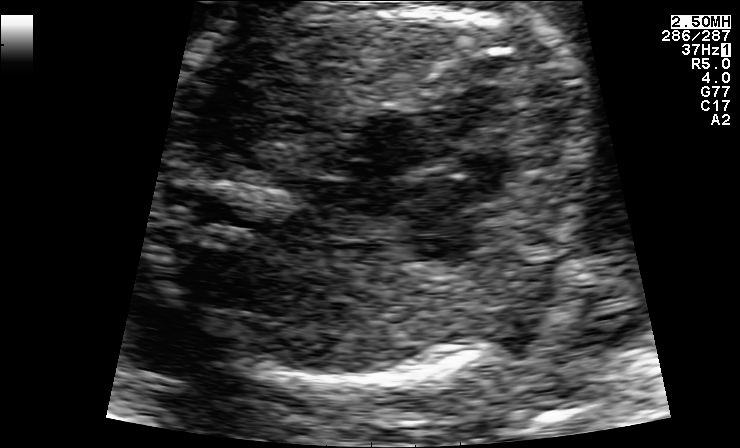
Which standard ultrasound plane is shown: fetal abdomen, fetal brain, fetal femur, fetal thorax, maternal cervix, or other? If it's fetal brain and one of the three standard brain planes (trans-thalamic, trans-cerebellum, trans-ventricular), name which.

Fetal thorax